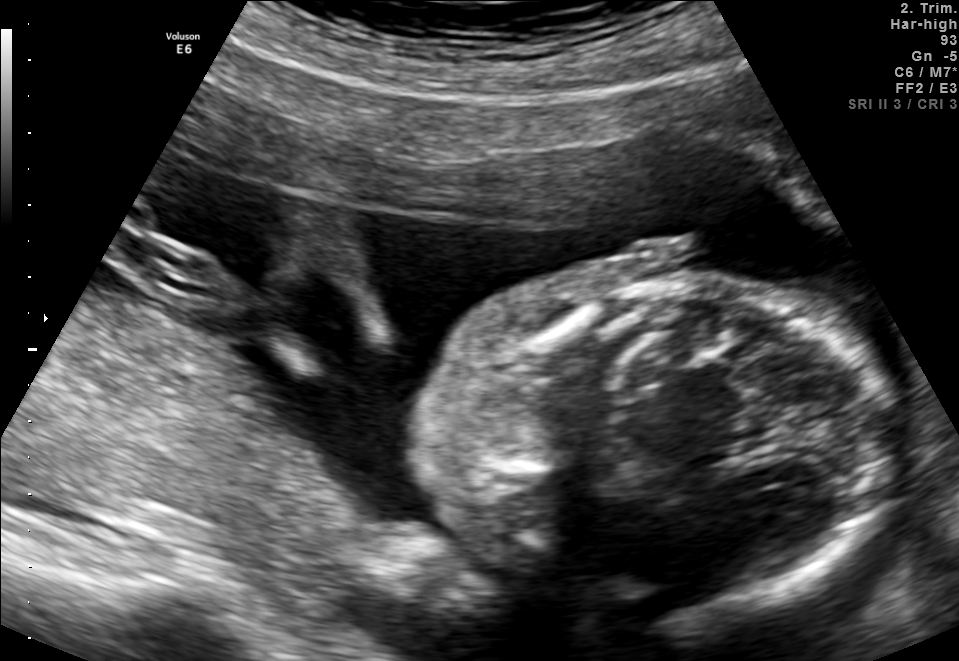
Identify the standard plane in this ultrasound image: fetal abdomen, fetal brain, fetal femur, fetal thorax, maternal cervix, or other. If it's fetal brain and one of the three standard brain planes (trans-thalamic, trans-cerebellum, trans-ventricular), name which.

Fetal brain